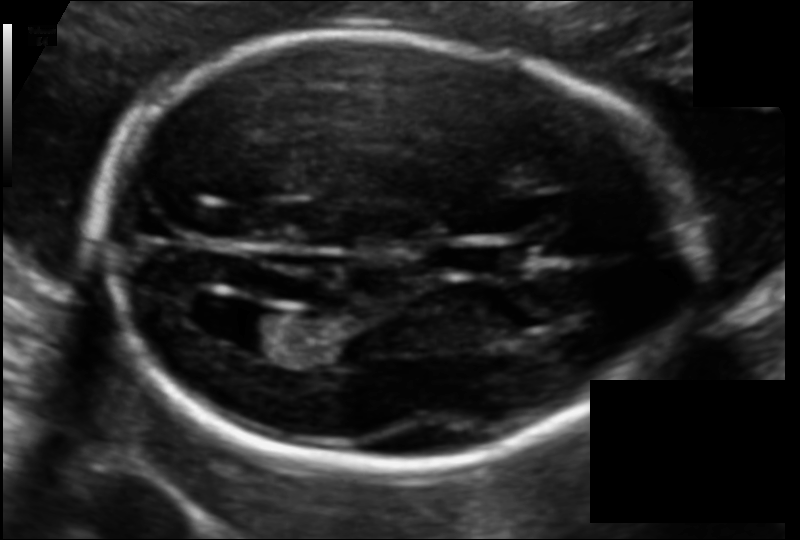
Fetal head ultrasound. Image width: 86.6 mm. Where is the cavum septum pellucidum?

CSP bounding box: [442,244,523,275]